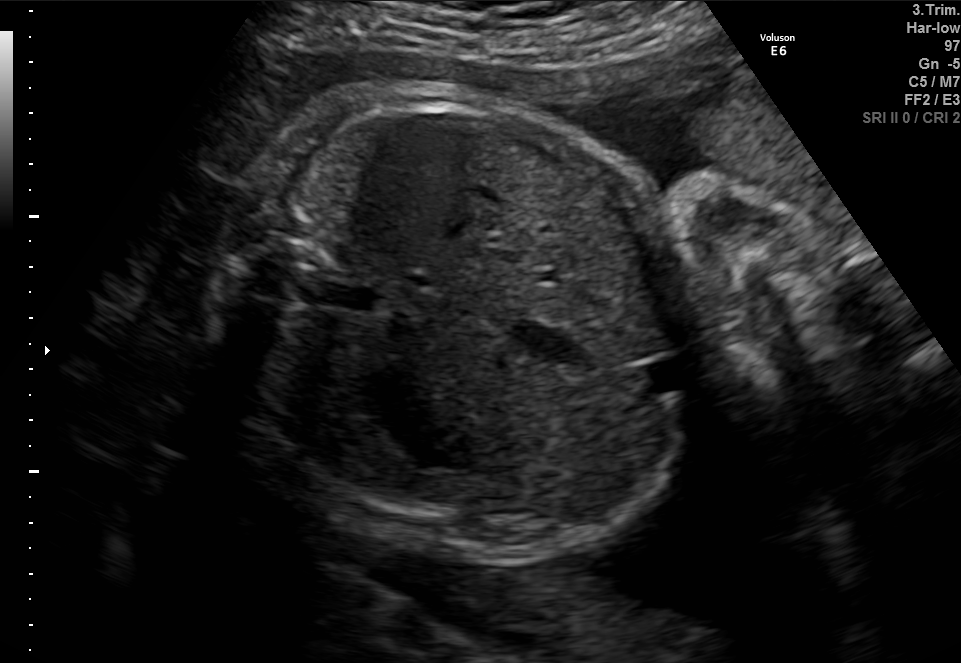
Which standard ultrasound plane is shown: fetal abdomen, fetal brain, fetal femur, fetal thorax, maternal cervix, or other? If it's fetal brain and one of the three standard brain planes (trans-thalamic, trans-cerebellum, trans-ventricular), name which.

Fetal abdomen